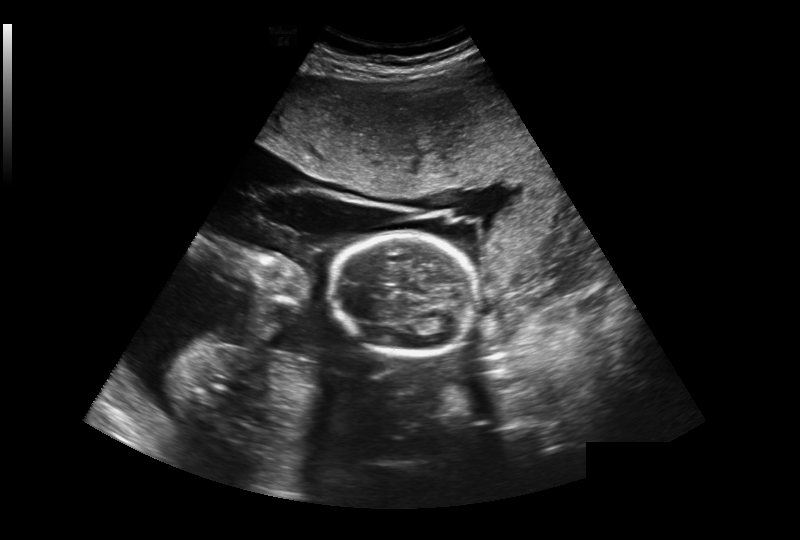
Measure the fetal head circumference shown in this ultrasound image. Image width: 314.6 mm.

Head circumference: 172.7 mm.